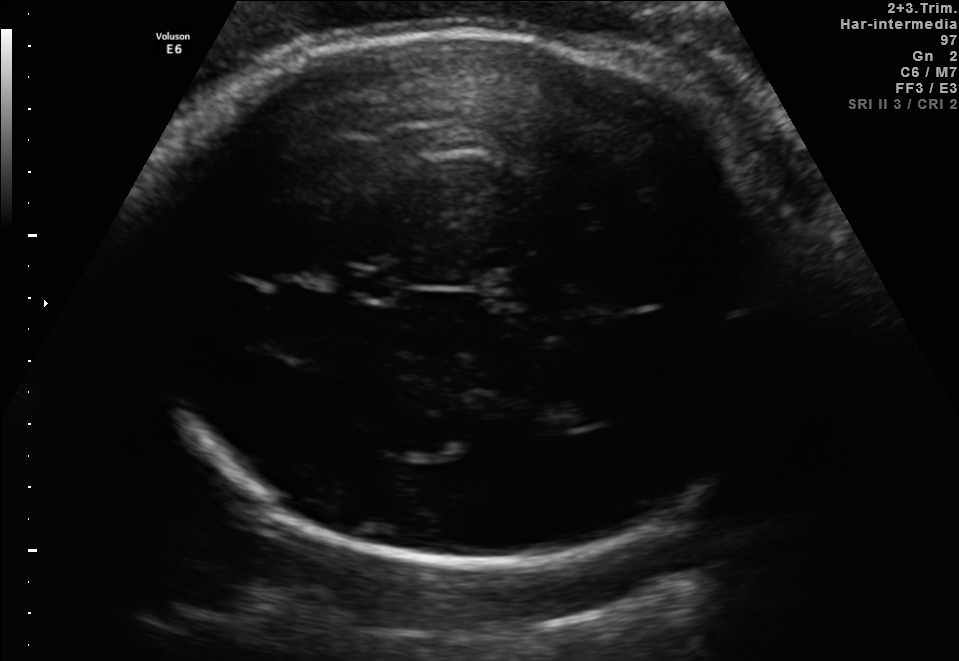
Fetal brain, trans-thalamic plane. Give [x1,y1,x2,y2] bounding boxes for each visible structure among: fetal head, CSP, LV.

Head: [130,29,799,564]
CSP: [351,270,396,300]
Lateral ventricle: [552,385,621,431]